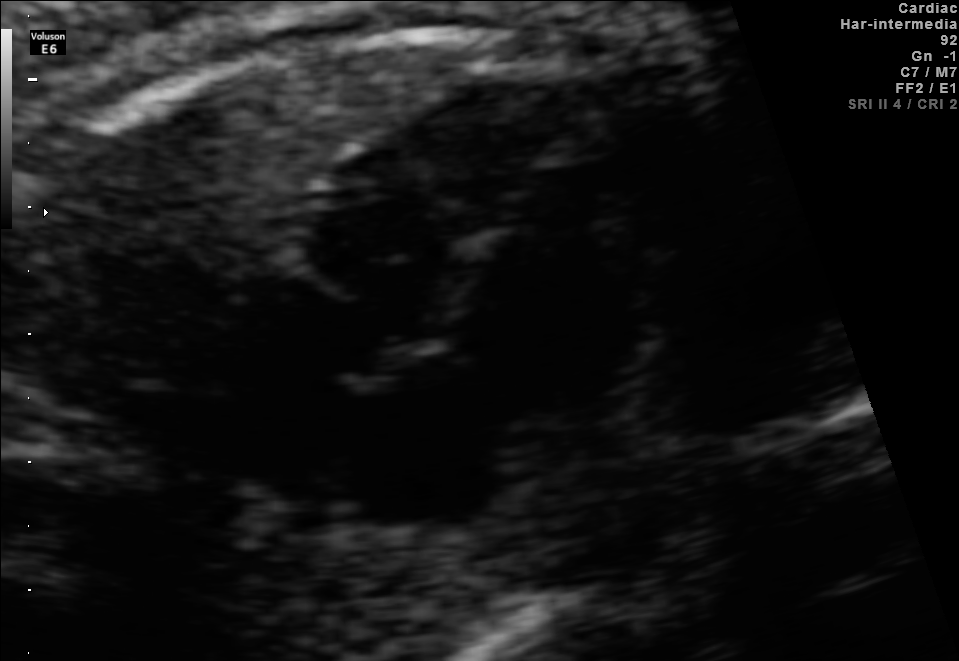
Identify the standard plane in this ultrasound image: fetal abdomen, fetal brain, fetal femur, fetal thorax, maternal cervix, or other. If it's fetal brain and one of the three standard brain planes (trans-thalamic, trans-cerebellum, trans-ventricular), name which.

Fetal thorax